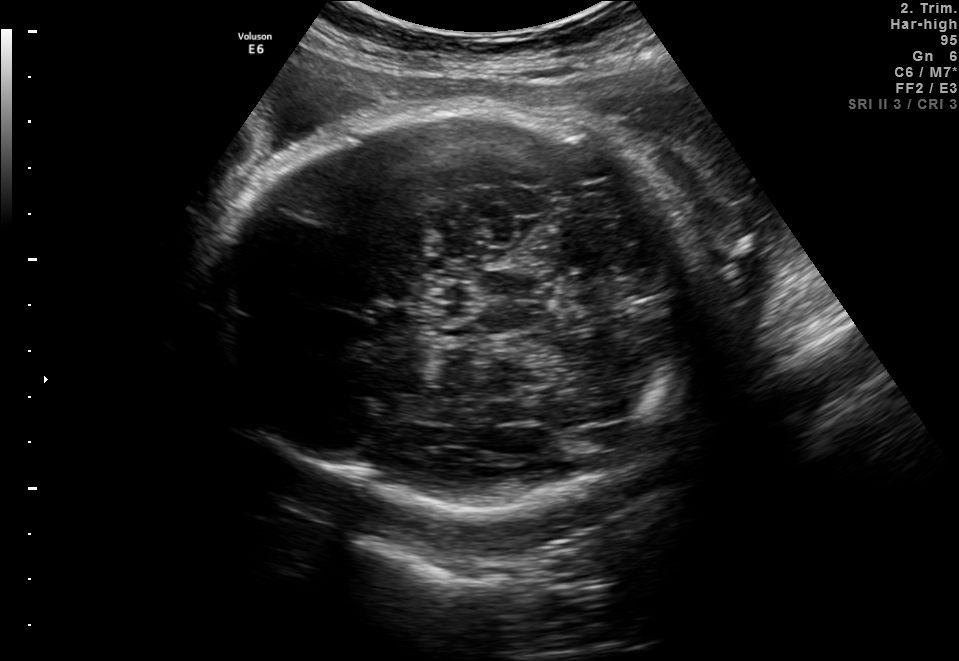
Fetal brain, trans-thalamic plane. Give [x1,y1,x2,y2] bounding boxes for each visible structure among: fetal head, CSP, LV.

Head: [207,102,694,515]